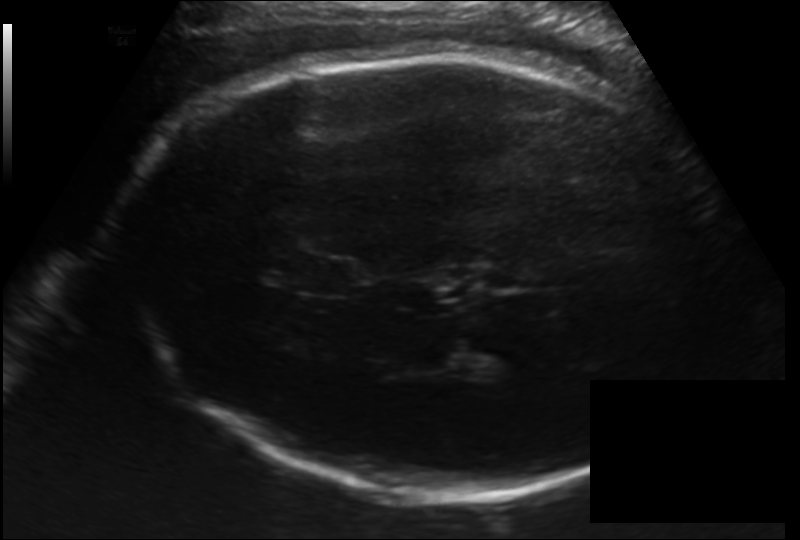
What is the fetal head circumference? Image width is 153.4 mm.

328.6 mm